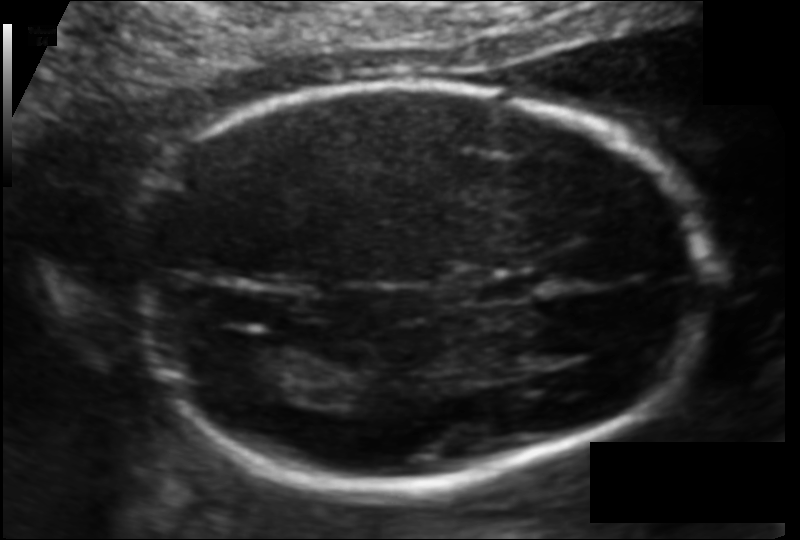
In this fetal head ultrasound, give bounding boxes for the head outline, cavum septum pellucidum (CSP), and lateral ventricle (LV), where visible. Image width: 87.4 mm.

Head: [123,82,705,486]
CSP: [477,268,547,307]
Lateral ventricle: [207,336,308,408]